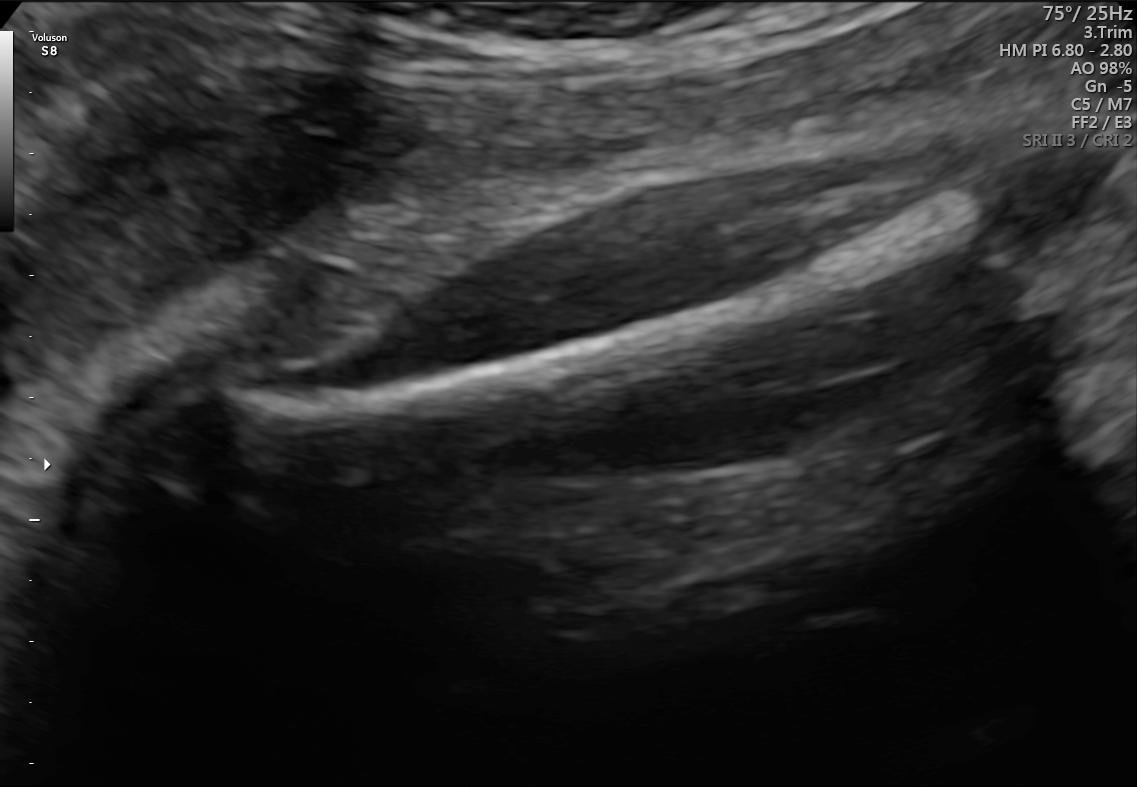
This is a 2D ultrasound frame. Does it show fetal abdomen, fetal brain, fetal femur, fetal thorax, maternal cervix, or other? If it's fetal brain and one of the three standard brain planes (trans-thalamic, trans-cerebellum, trans-ventricular), name which.

Fetal femur